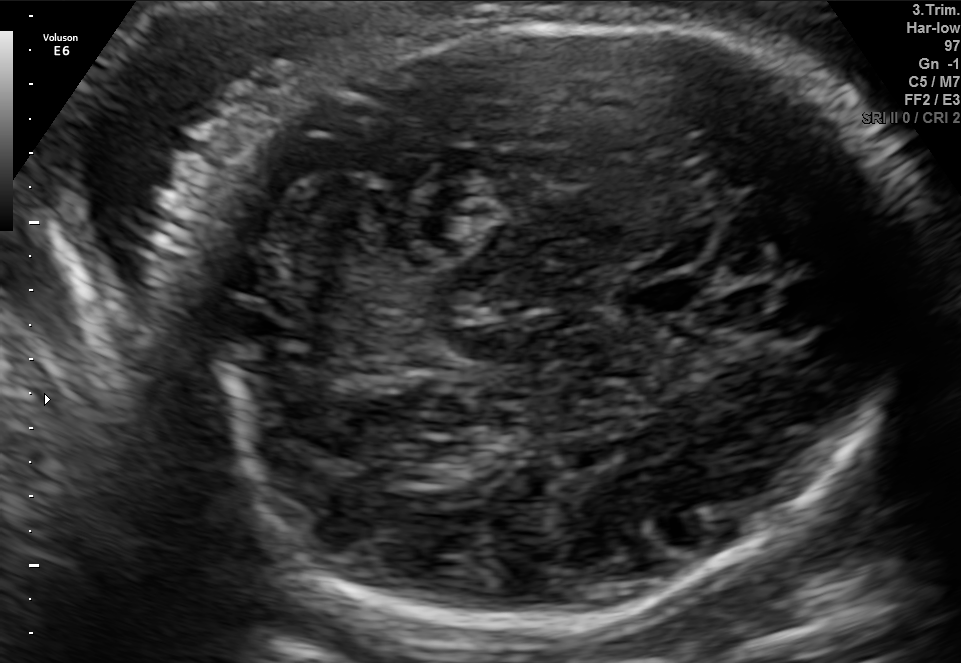
Fetal brain, trans-cerebellum plane. Where is the cavum septum pellucidum?

CSP bounding box: [617,262,712,329]